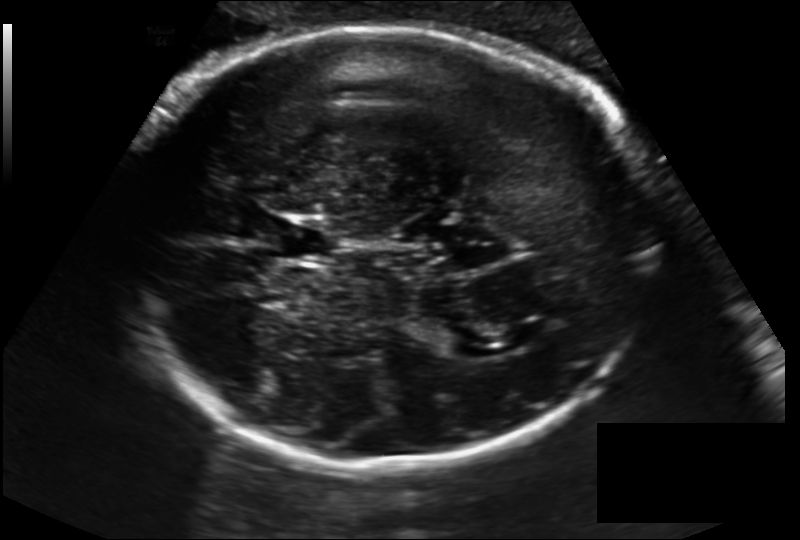
Fetal head ultrasound. Image width: 155.1 mm. Locate the fetal head.

Head: [117,27,665,464]